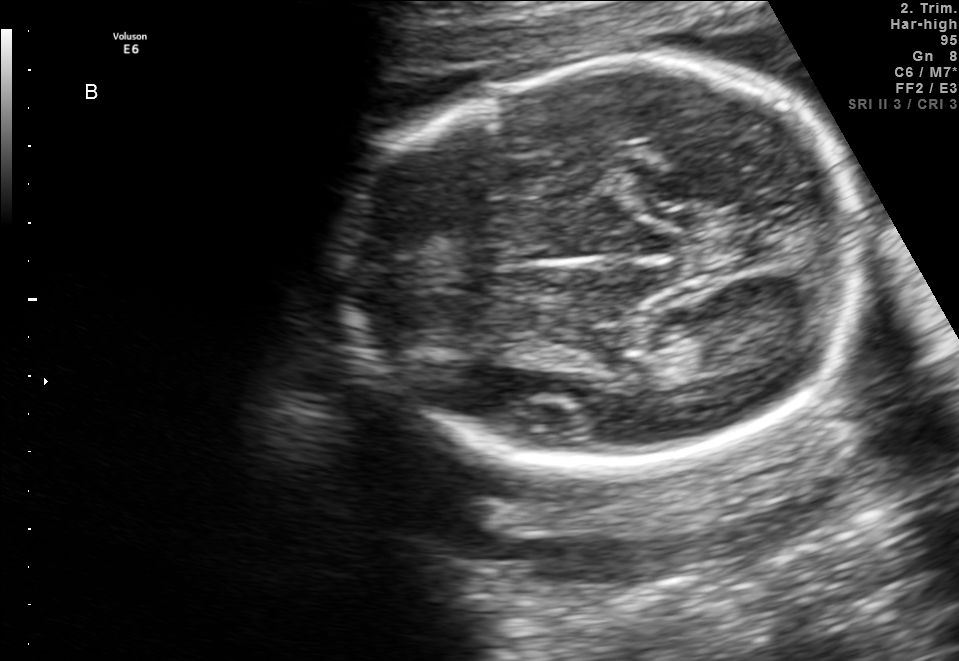
Fetal brain, trans-thalamic plane. Locate the fetal head.

Head: [333,66,870,463]